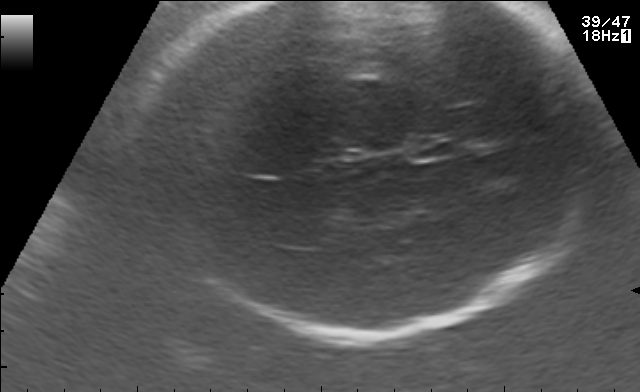
Fetal brain, trans-thalamic plane. Where is the cavum septum pellucidum?

CSP bounding box: [405,132,457,162]